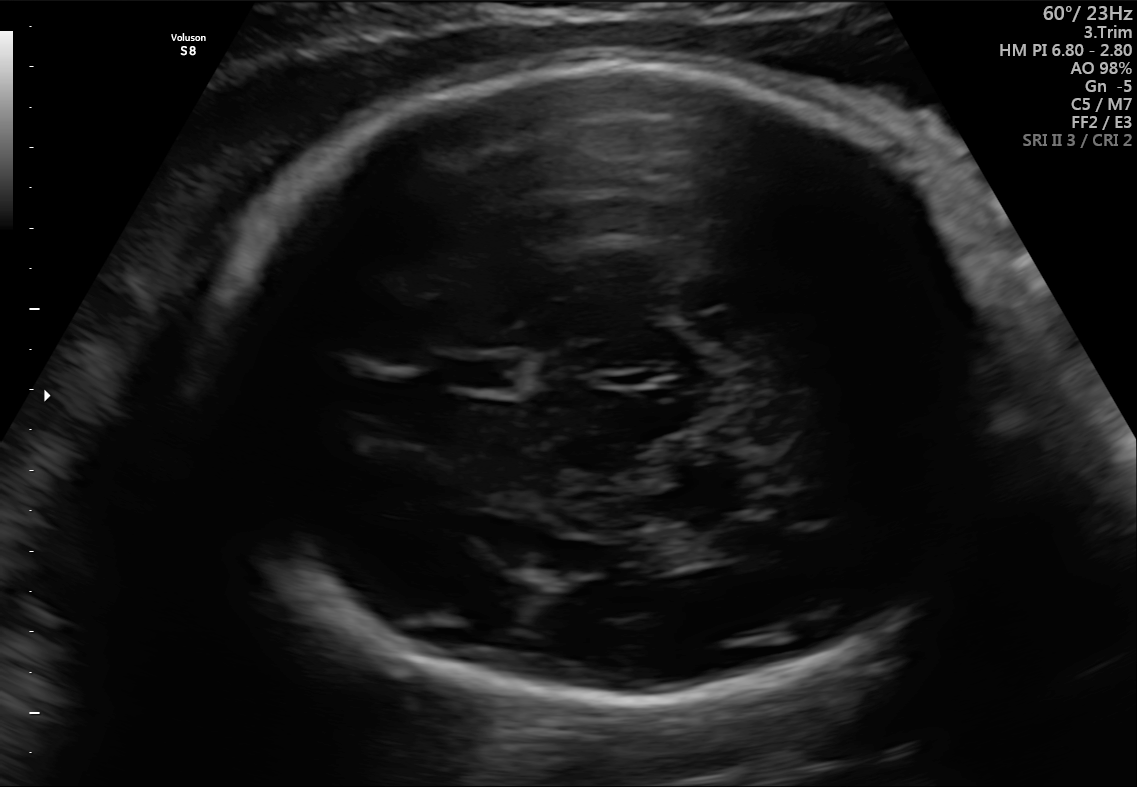
Fetal brain, trans-thalamic plane. Locate the fetal head.

Head: [199,64,1026,706]